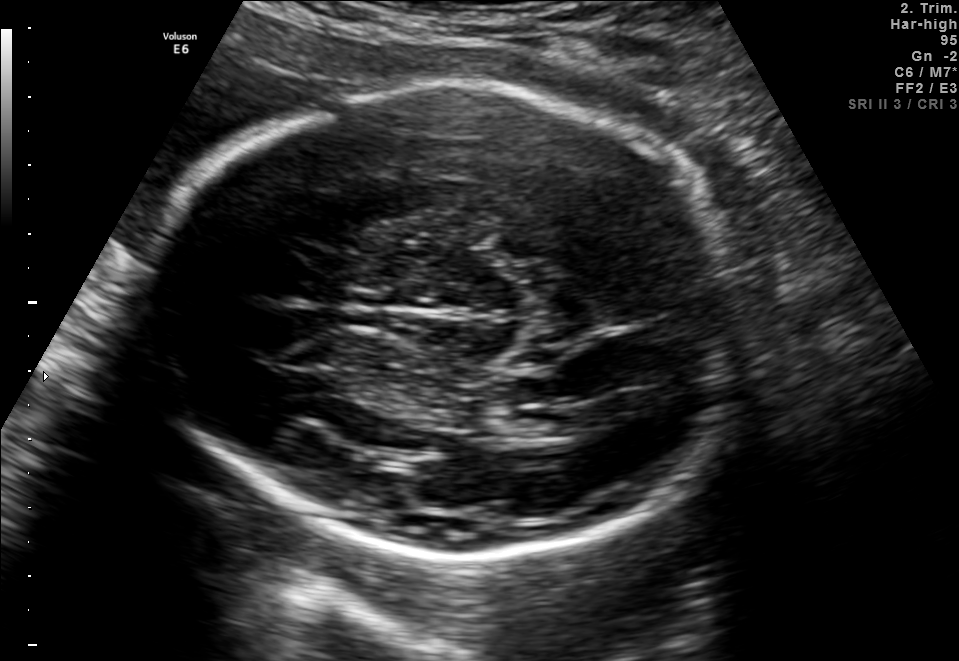
Fetal brain, trans-thalamic plane. Locate the fetal head and, if visible, the cavum septum pellucidum (CSP) and lateral ventricle (LV). Give bounding boxes as [x1,y1,x2,y2].

Head: [155,85,752,552]
Lateral ventricle: [509,404,587,442]